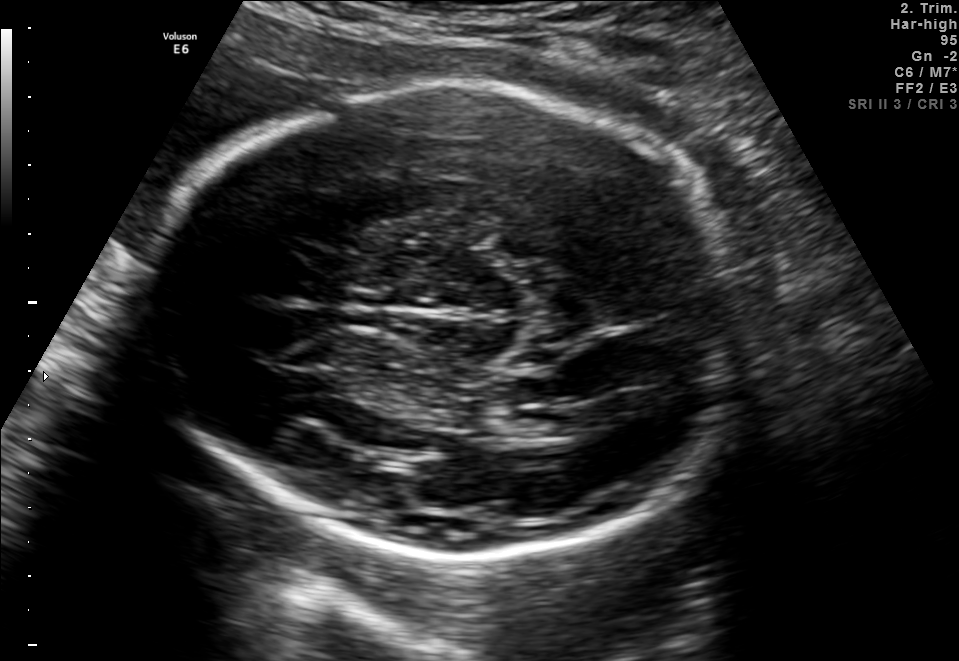
Fetal brain, trans-thalamic plane. Give [x1,y1,x2,y2] bounding boxes for each visible structure among: fetal head, CSP, LV.

Head: [155,85,752,552]
Lateral ventricle: [509,404,587,442]